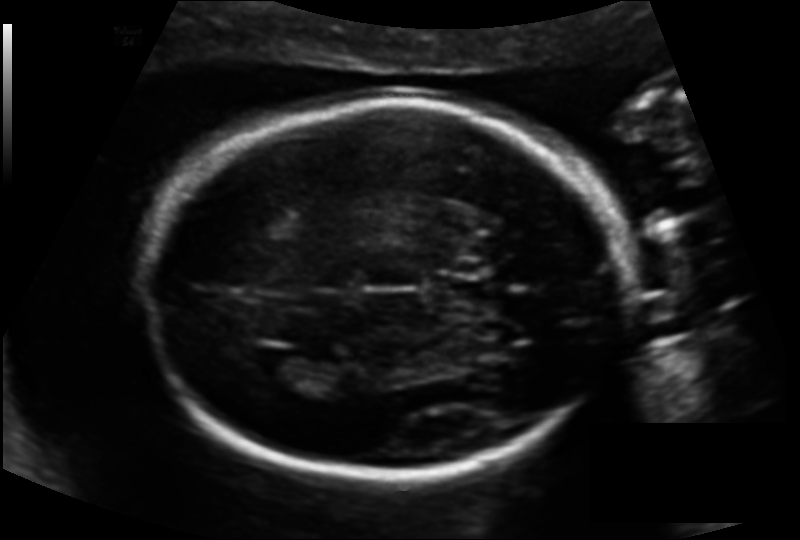
From this fetal ultrasound, estimate the head circumference (image width 107.7 mm).

Head circumference: 186.8 mm.